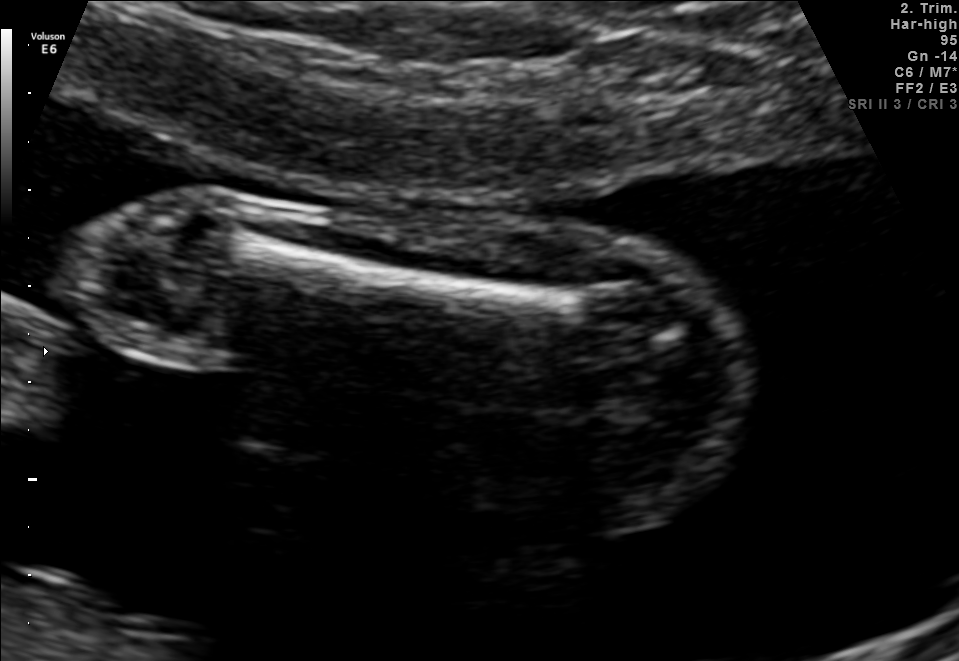
Classify this ultrasound image as one of these — fetal abdomen, fetal brain, fetal femur, fetal thorax, maternal cervix, or other. If it's fetal brain and one of the three standard brain planes (trans-thalamic, trans-cerebellum, trans-ventricular), name which.

Fetal femur